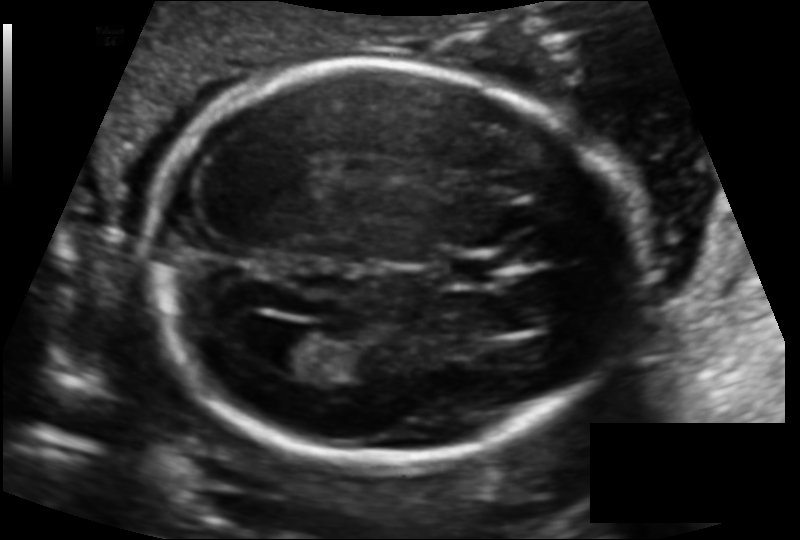
Fetal head ultrasound. Image width: 100.1 mm. Locate the fetal head and, if visible, the cavum septum pellucidum (CSP) and lateral ventricle (LV). Give bounding boxes as [x1,y1,x2,y2].

Head: [147,63,631,466]
CSP: [445,254,504,286]
Lateral ventricle: [260,322,334,380]